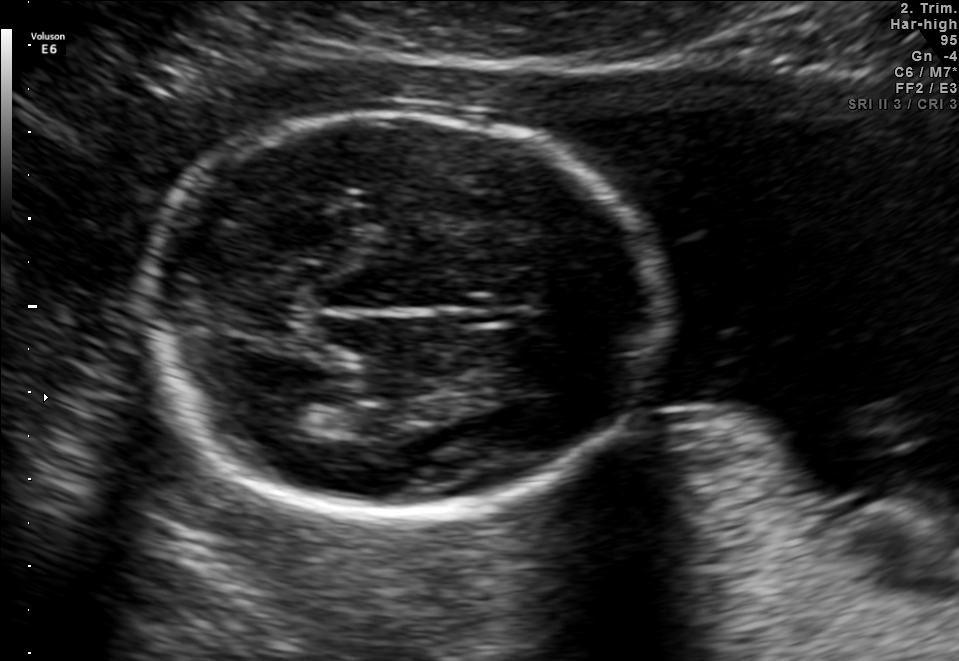
Fetal brain, trans-thalamic plane. Give [x1,y1,x2,y2] bounding boxes for each visible structure among: fetal head, CSP, LV.

Head: [138,111,667,510]